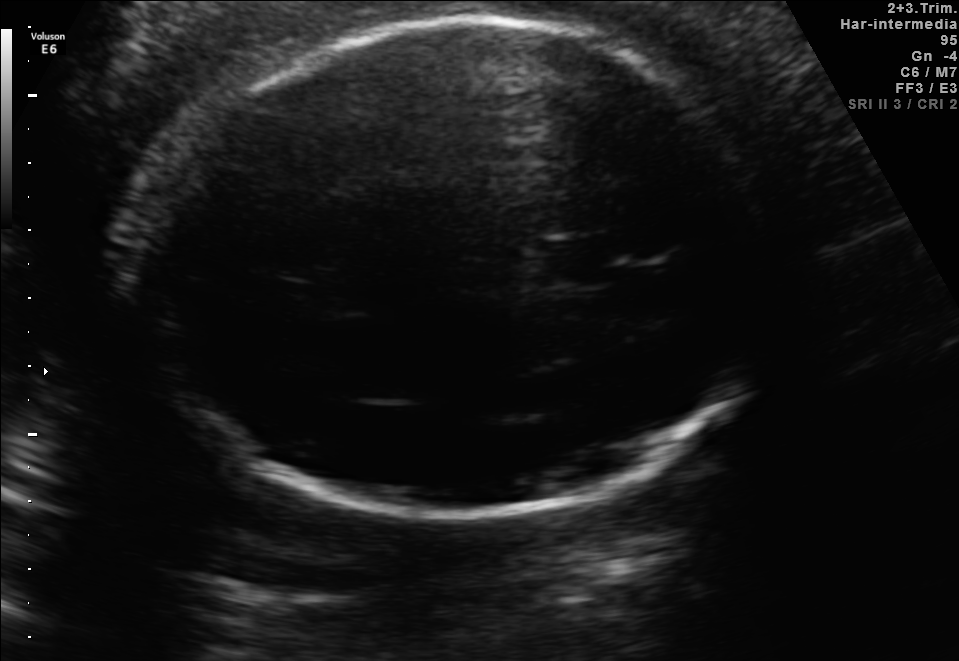
This is a 2D ultrasound frame. Does it show fetal abdomen, fetal brain, fetal femur, fetal thorax, maternal cervix, or other? If it's fetal brain and one of the three standard brain planes (trans-thalamic, trans-cerebellum, trans-ventricular), name which.

Fetal brain (trans-thalamic plane)